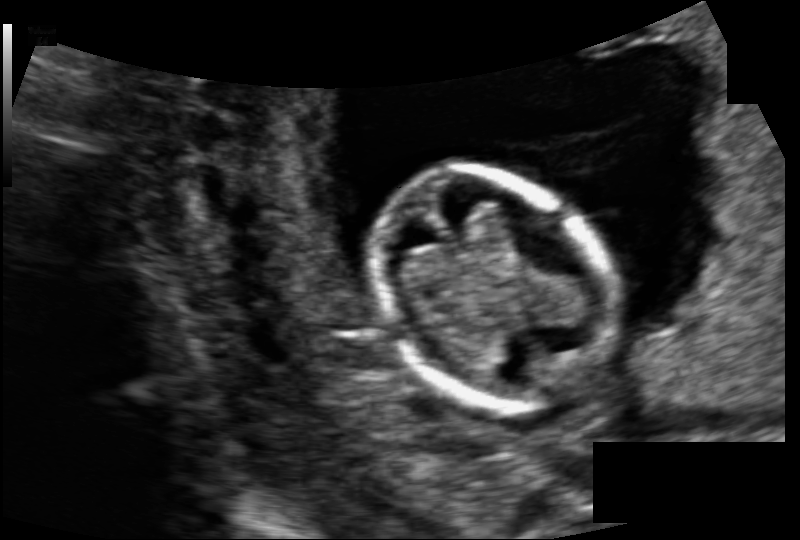
Estimate the fetal head circumference from this 2D ultrasound. Image width: 83.3 mm.

Head circumference: 82.0 mm.